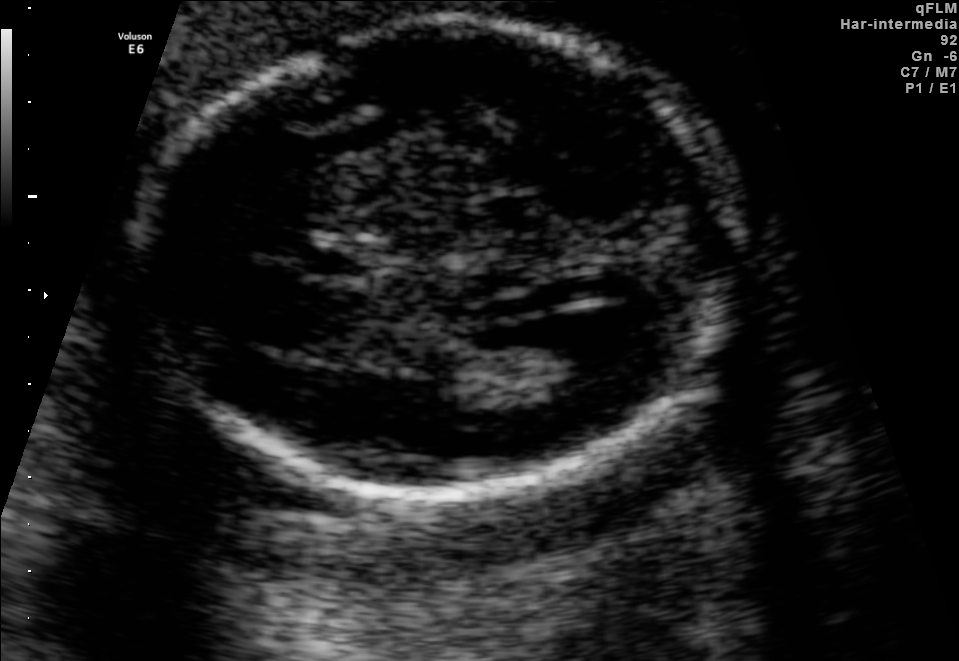
In this fetal brain, trans-ventricular plane, give bounding boxes for the head outline, cavum septum pellucidum (CSP), and lateral ventricle (LV), where visible.

Head: [130,7,745,498]
CSP: [299,241,374,284]
Lateral ventricle: [506,304,632,391]